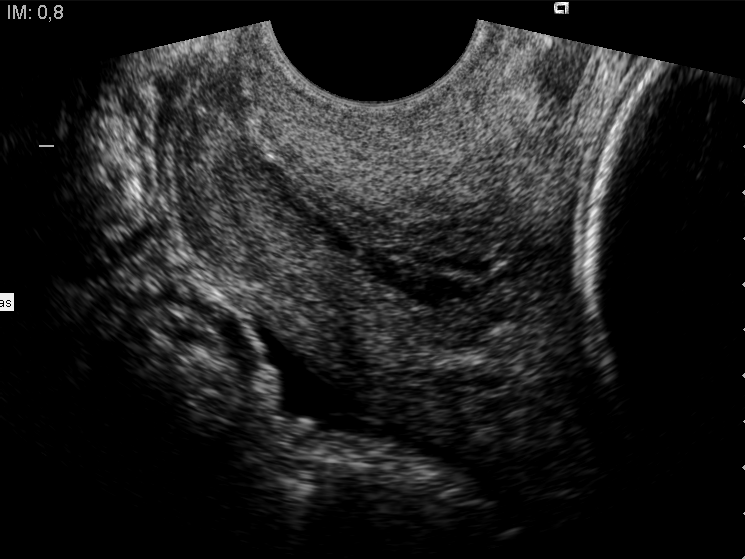
Classify this ultrasound image as one of these — fetal abdomen, fetal brain, fetal femur, fetal thorax, maternal cervix, or other. If it's fetal brain and one of the three standard brain planes (trans-thalamic, trans-cerebellum, trans-ventricular), name which.

Maternal cervix